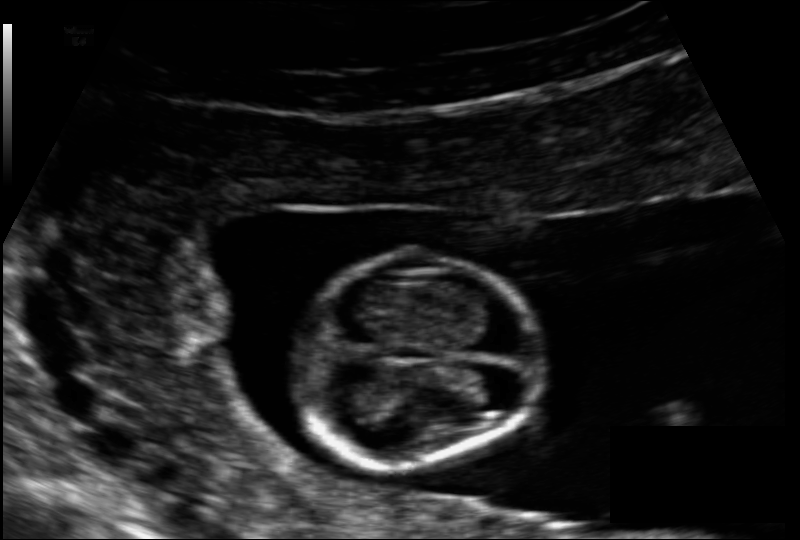
Estimate the fetal head circumference from this 2D ultrasound. Image width: 73.0 mm.

Head circumference: 69.0 mm.